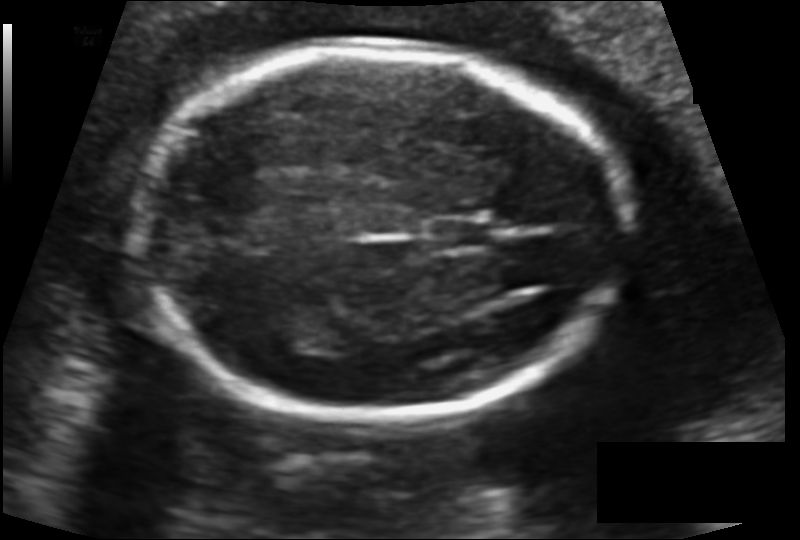
What is the fetal head circumference? Image width is 98.1 mm.

171.8 mm